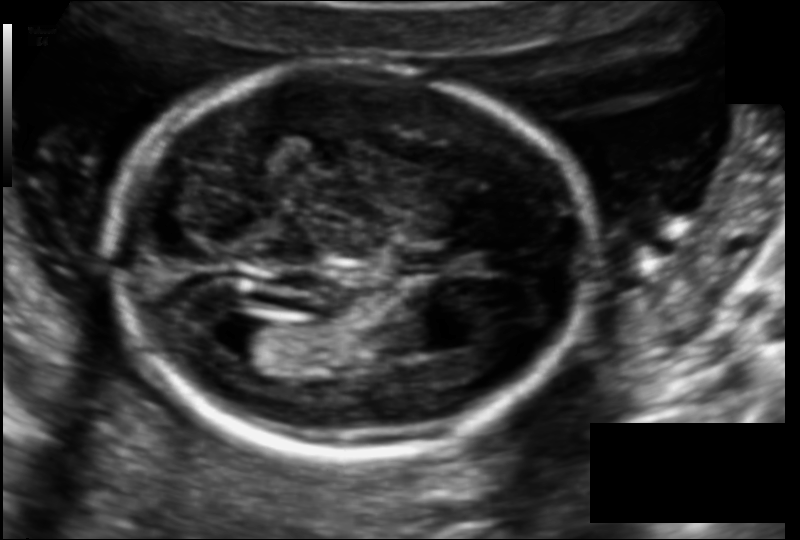
Fetal head ultrasound. Image width: 91.5 mm. Where is the lateral ventricle?

Lateral ventricle bounding box: [205,307,283,366]